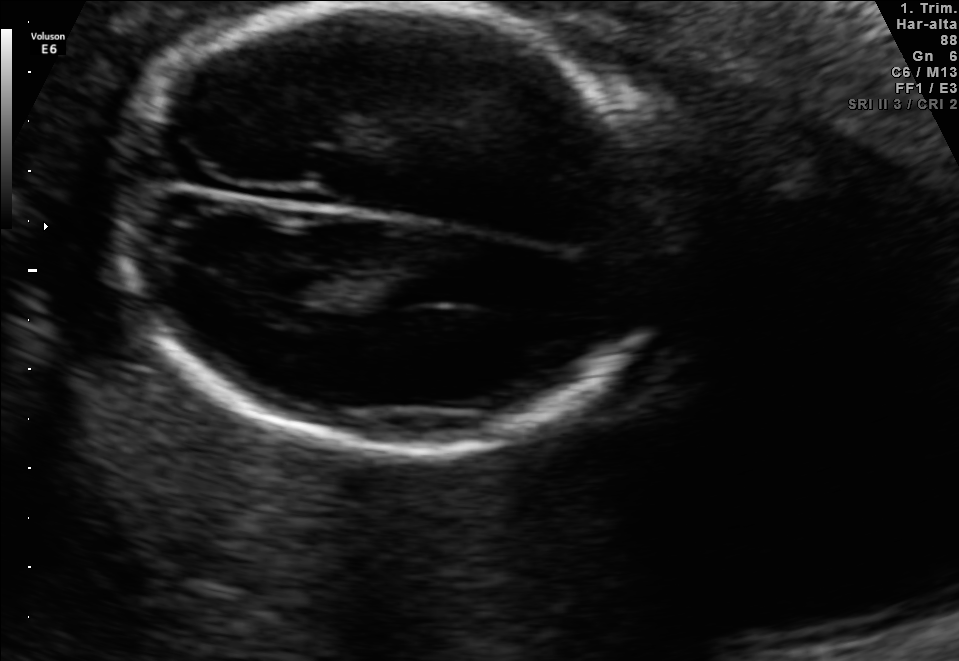
In this fetal brain, trans-thalamic plane, give bounding boxes for the head outline, cavum septum pellucidum (CSP), and lateral ventricle (LV), where visible.

Head: [122,3,663,458]